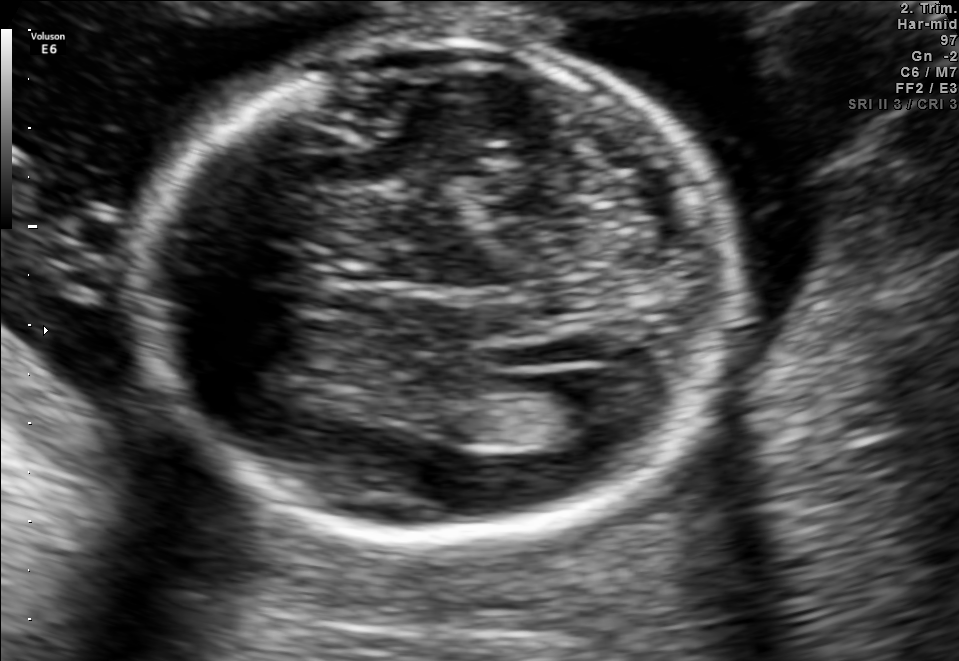
Fetal brain, trans-ventricular plane. Where is the lateral ventricle?

Lateral ventricle bounding box: [536,382,632,444]